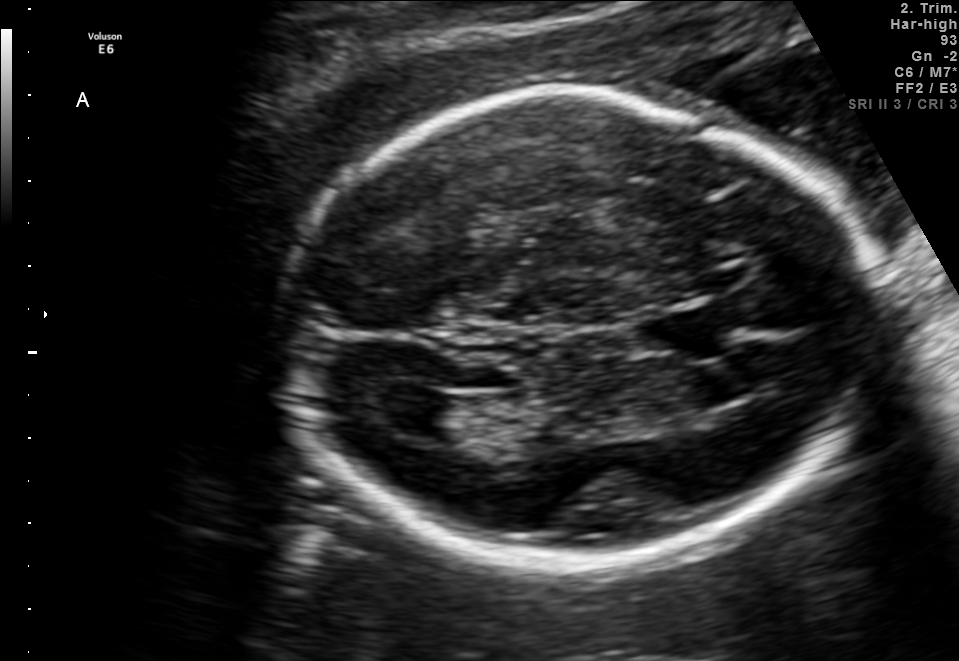
In this fetal brain, trans-ventricular plane, give the bounding box of the lateral ventricle.

[375,384,465,443]